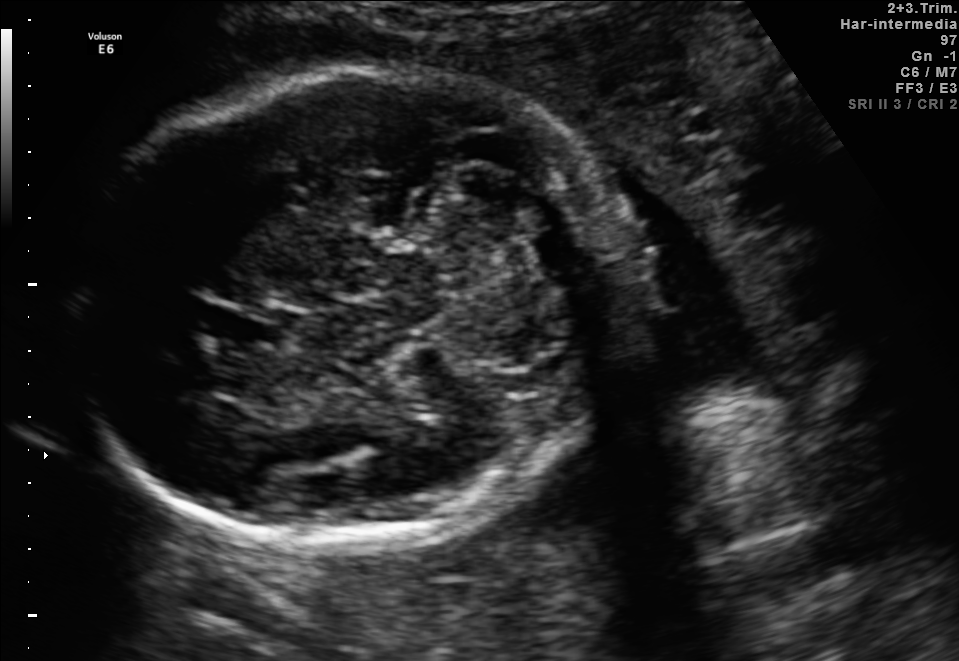
In this fetal brain, trans-cerebellum plane, give bounding boxes for the head outline, cavum septum pellucidum (CSP), and lateral ventricle (LV), where visible.

Head: [76,68,625,543]
CSP: [198,297,286,357]